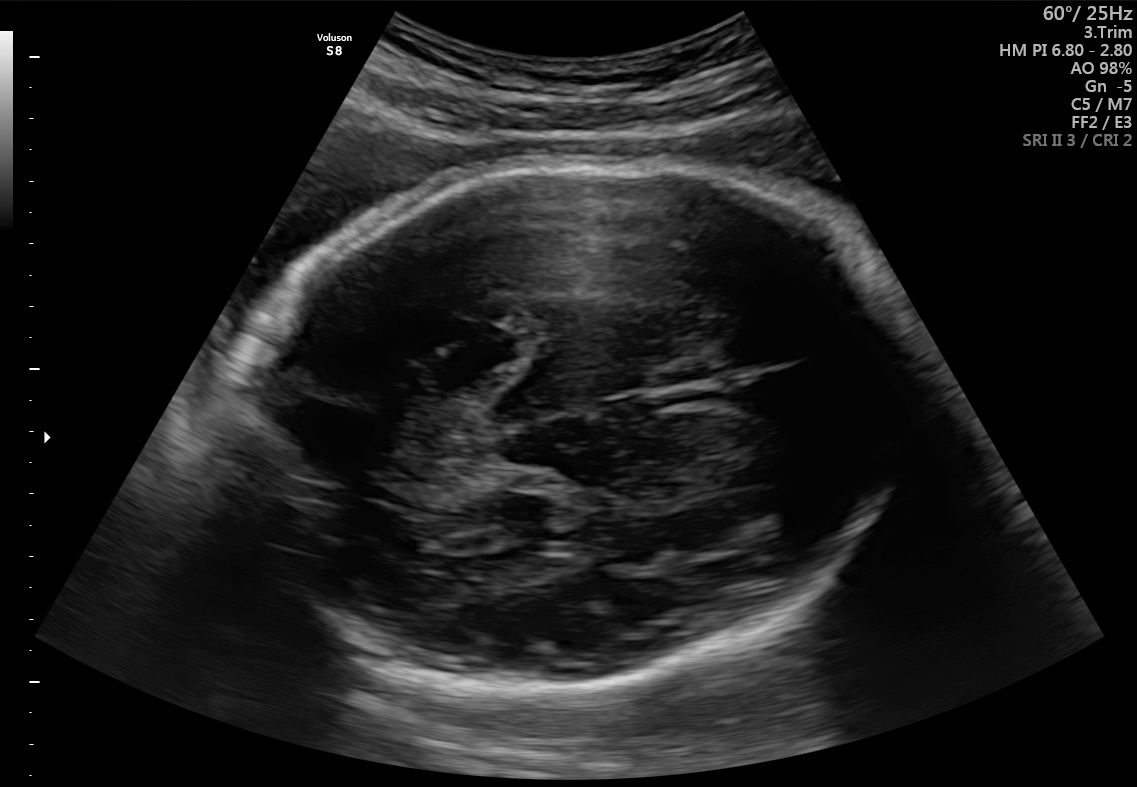
In this fetal brain, trans-thalamic plane, give the bounding box of the fetal head.

[243,163,894,686]